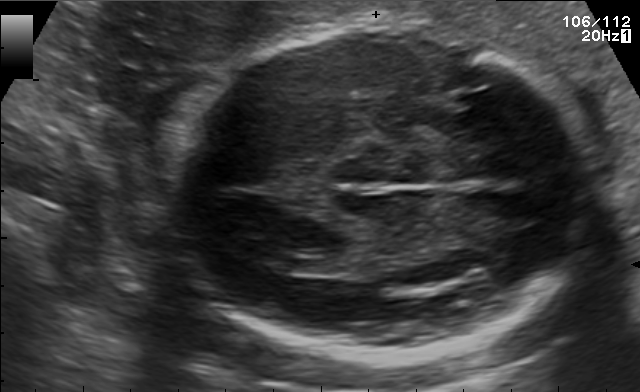
Fetal brain, trans-ventricular plane. Where is the lateral ventricle?

Lateral ventricle bounding box: [270,255,306,274]